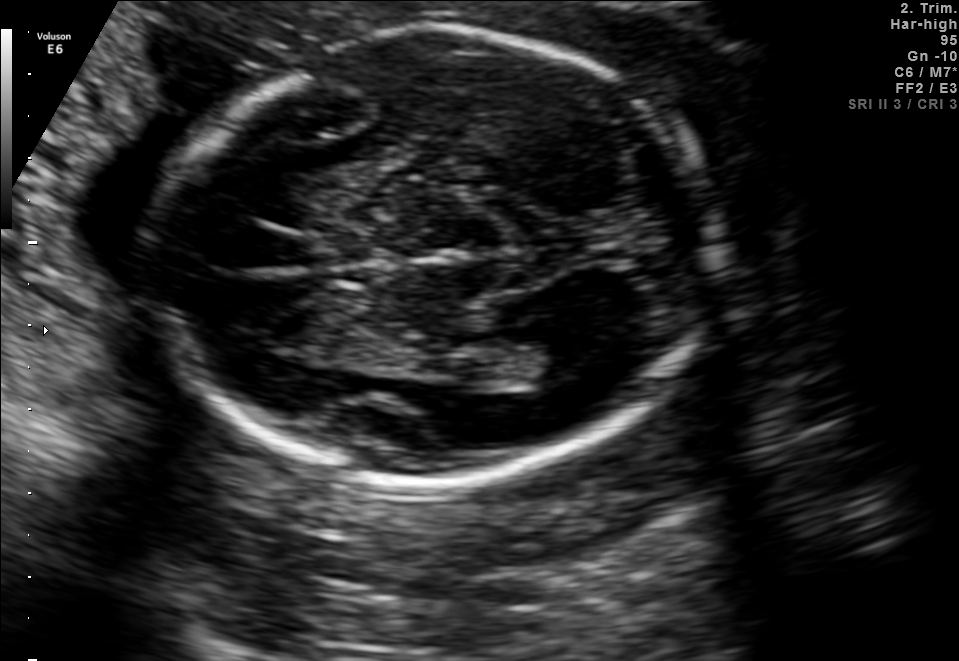
Fetal brain, trans-ventricular plane. Locate the fetal head and, if visible, the cavum septum pellucidum (CSP) and lateral ventricle (LV). Give bounding boxes as [x1,y1,x2,y2].

Head: [148,28,727,489]
CSP: [305,248,384,283]
Lateral ventricle: [521,324,604,383]